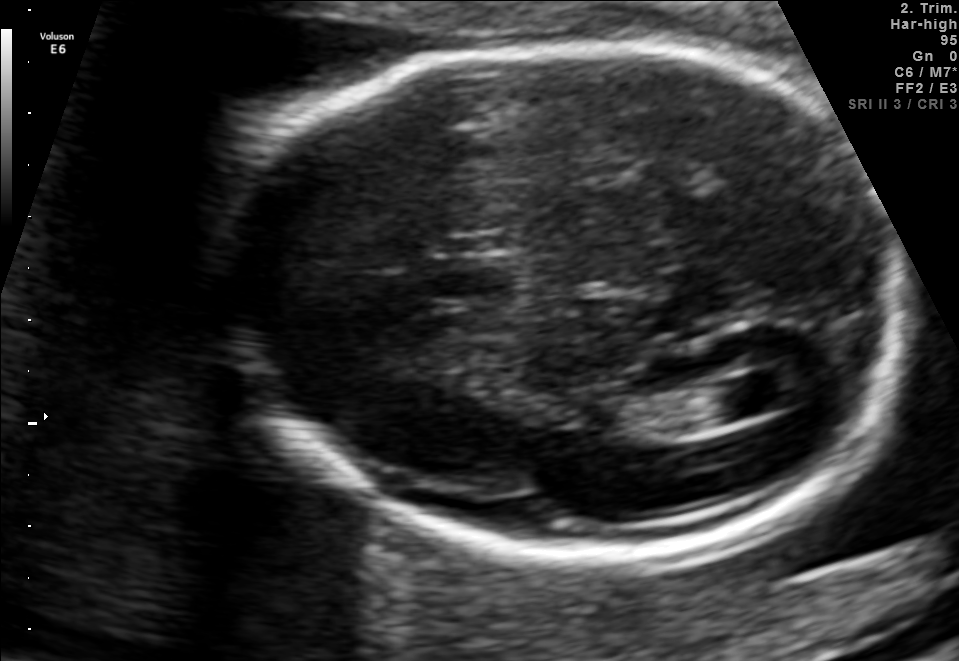
Identify the standard plane in this ultrasound image: fetal abdomen, fetal brain, fetal femur, fetal thorax, maternal cervix, or other. If it's fetal brain and one of the three standard brain planes (trans-thalamic, trans-cerebellum, trans-ventricular), name which.

Fetal brain (trans-ventricular plane)